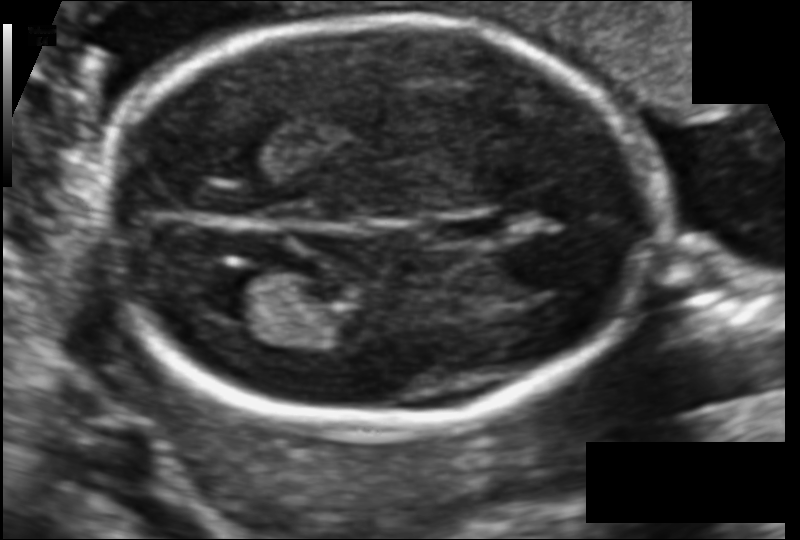
Fetal head ultrasound. Image width: 84.6 mm. Where is the lateral ventricle?

Lateral ventricle bounding box: [192,258,287,331]